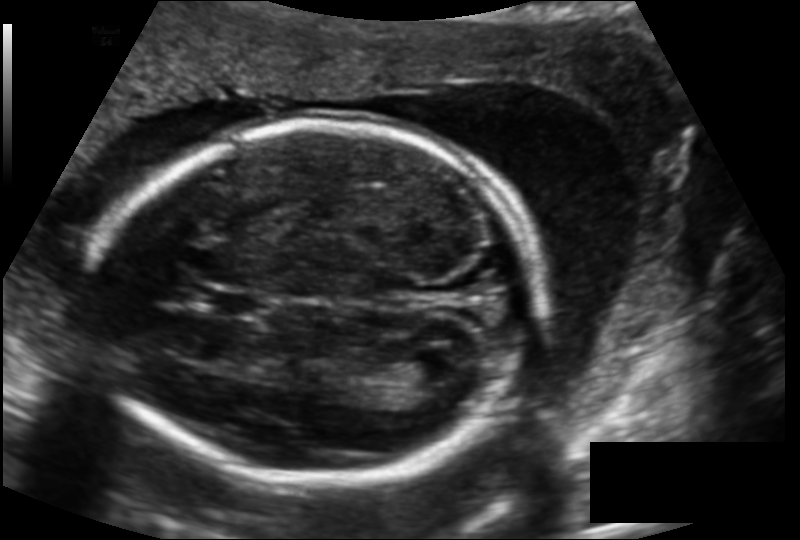
What is the fetal head circumference? Image width is 114.6 mm.

184.3 mm